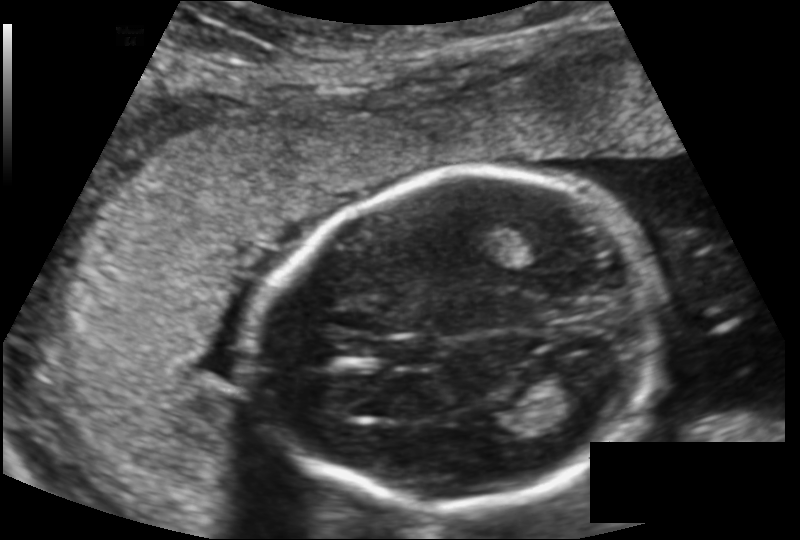
Measure the fetal head circumference shown in this ultrasound image. Image width: 119.2 mm.

Head circumference: 182.4 mm.